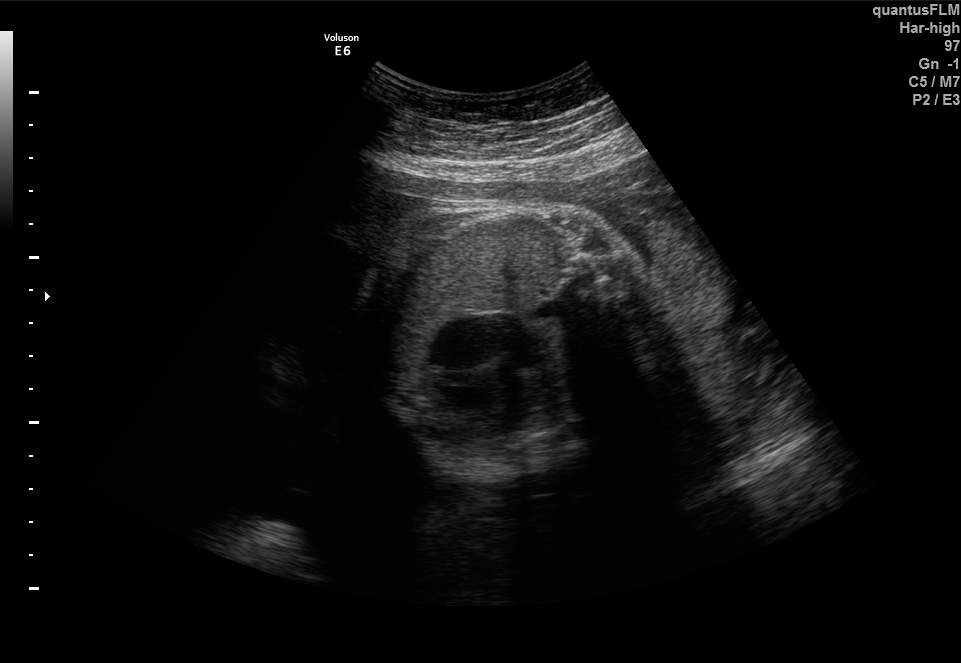
This is a 2D ultrasound frame. Does it show fetal abdomen, fetal brain, fetal femur, fetal thorax, maternal cervix, or other? If it's fetal brain and one of the three standard brain planes (trans-thalamic, trans-cerebellum, trans-ventricular), name which.

Fetal thorax